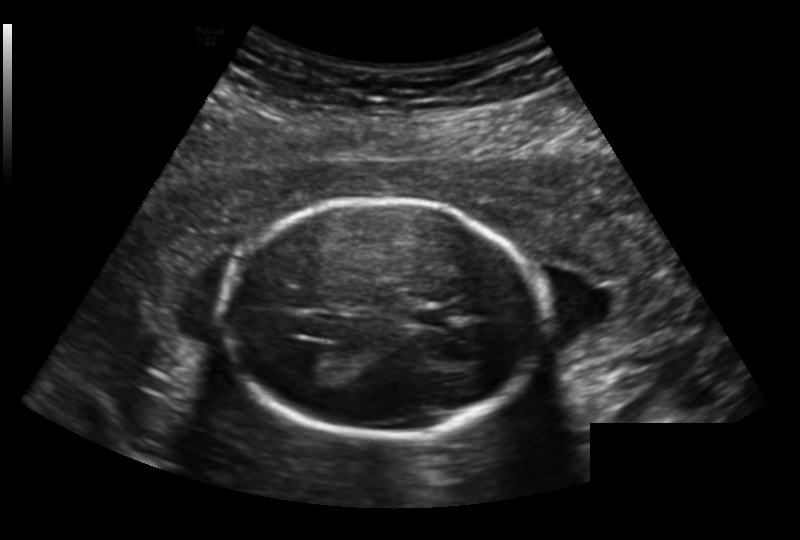
In this fetal head ultrasound, give bounding boxes for the head outline, cavum septum pellucidum (CSP), and lateral ventricle (LV), where visible. Image width: 152.4 mm.

Head: [226,203,551,435]
CSP: [412,306,452,328]
Lateral ventricle: [290,350,342,383]